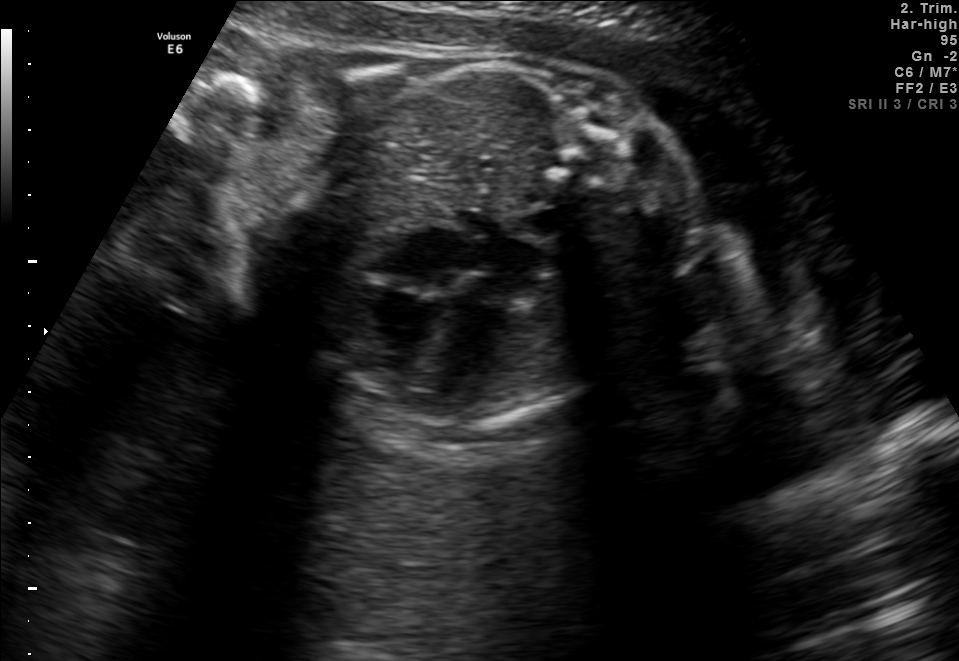
Which standard ultrasound plane is shown: fetal abdomen, fetal brain, fetal femur, fetal thorax, maternal cervix, or other? If it's fetal brain and one of the three standard brain planes (trans-thalamic, trans-cerebellum, trans-ventricular), name which.

Fetal thorax